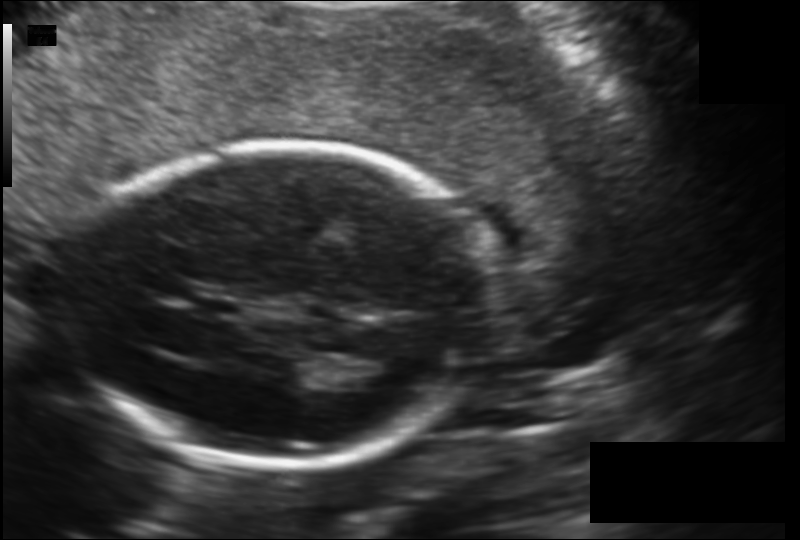
Estimate the fetal head circumference from this 2D ultrasound. Image width: 117.3 mm.

Head circumference: 174.8 mm.